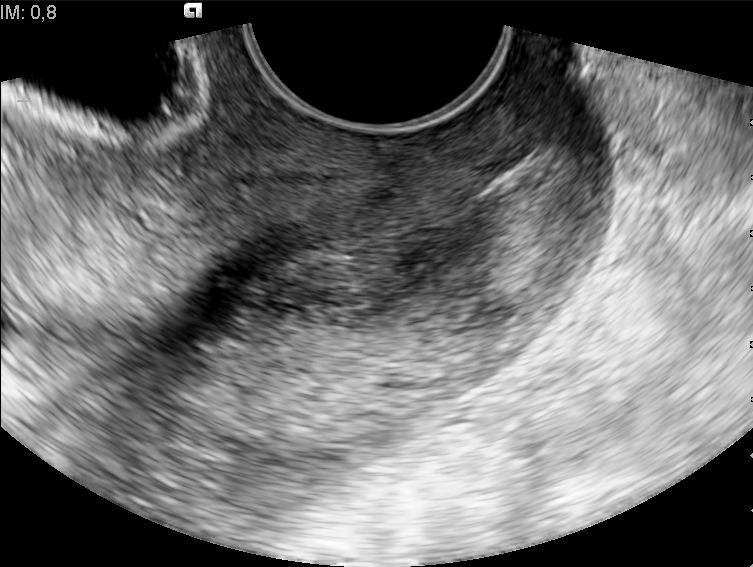
Classify this ultrasound image as one of these — fetal abdomen, fetal brain, fetal femur, fetal thorax, maternal cervix, or other. If it's fetal brain and one of the three standard brain planes (trans-thalamic, trans-cerebellum, trans-ventricular), name which.

Maternal cervix